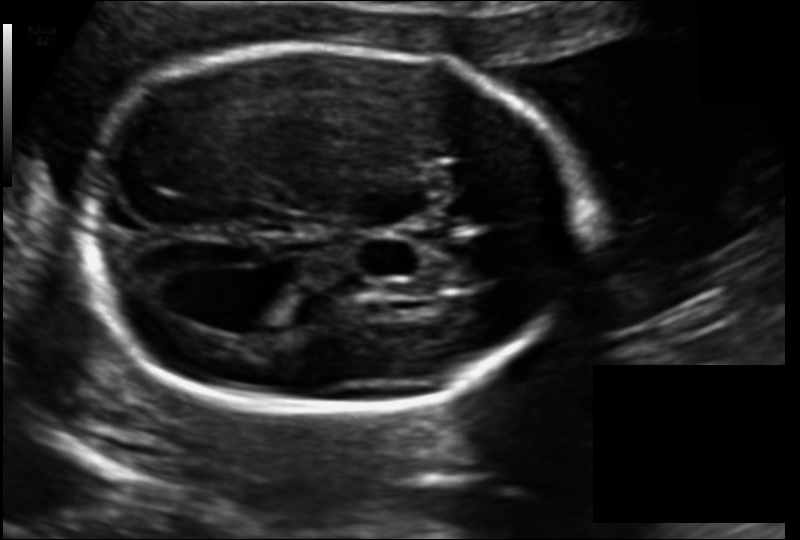
What is the fetal head circumference? Image width is 102.4 mm.

182.7 mm